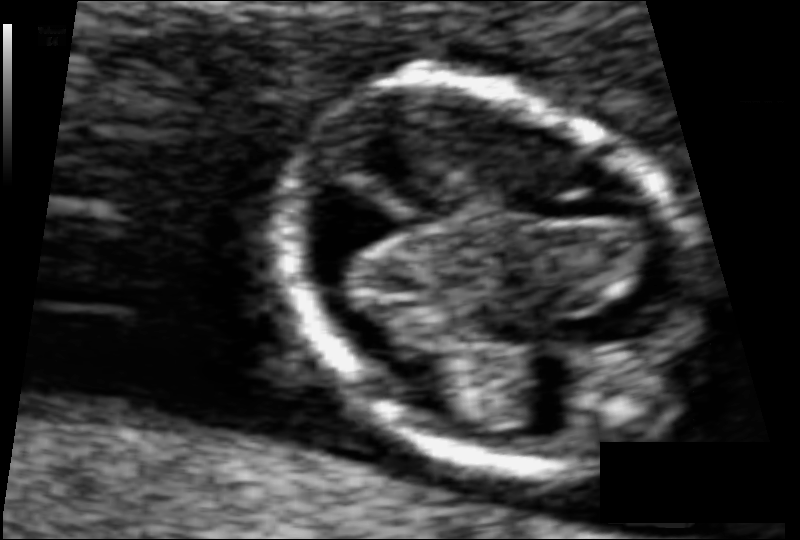
From this fetal ultrasound, estimate the head circumference (image width 46.0 mm).

Head circumference: 76.1 mm.